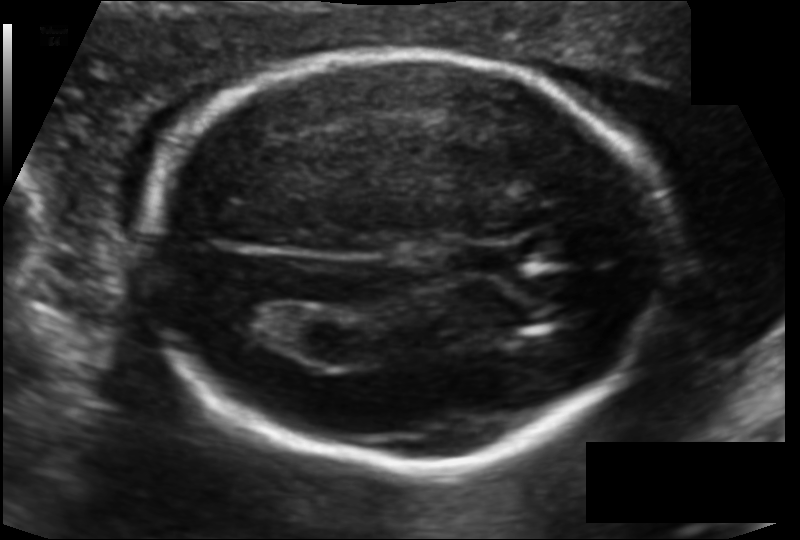
Fetal head ultrasound. Image width: 91.7 mm. Give [x1,y1,x2,y2] bounding boxes for each visible structure among: fetal head, CSP, LV.

Head: [143,54,668,466]
CSP: [458,239,519,279]